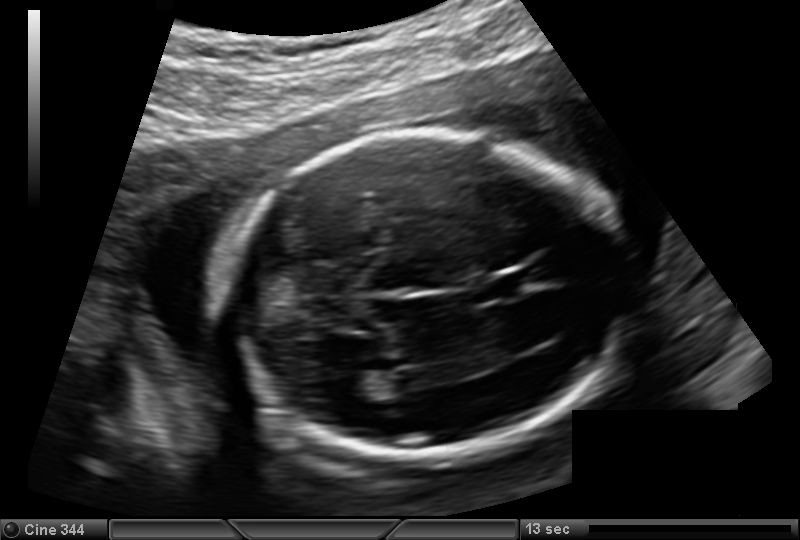
In this fetal head ultrasound, give the bounding box of the lateral ventricle. Image width: 115.3 mm.

[332,372,376,406]